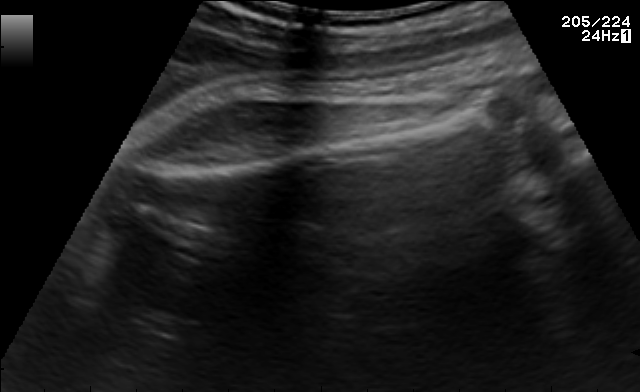
Classify this ultrasound image as one of these — fetal abdomen, fetal brain, fetal femur, fetal thorax, maternal cervix, or other. If it's fetal brain and one of the three standard brain planes (trans-thalamic, trans-cerebellum, trans-ventricular), name which.

Fetal femur